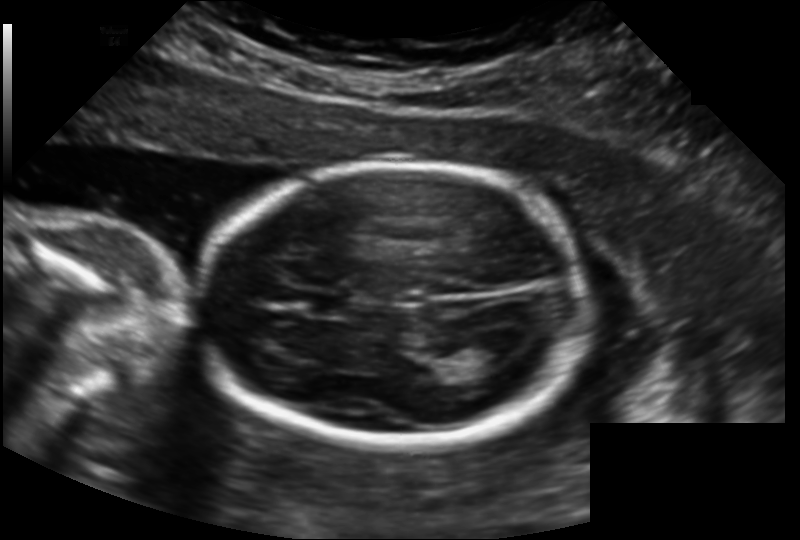
Fetal head ultrasound. Image width: 126.2 mm. Locate the cavum septum pellucidum.

CSP: [310,291,355,319]